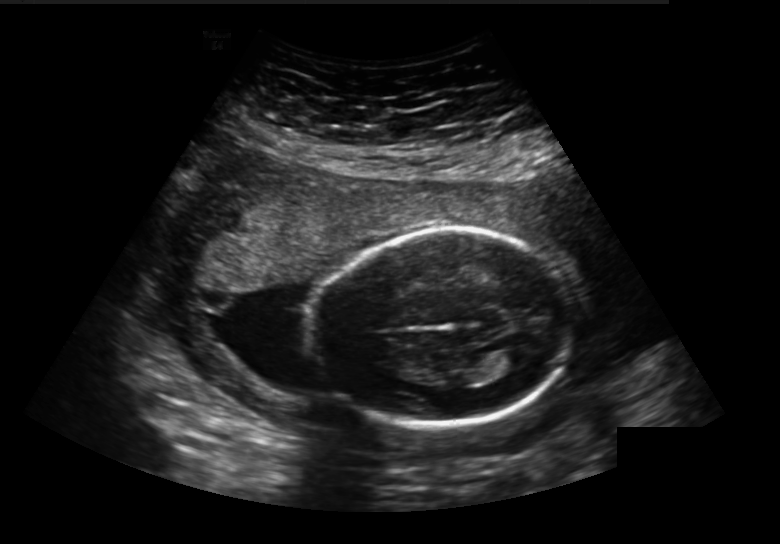
Fetal head ultrasound. Image width: 184.0 mm. Locate the lateral ventricle.

Lateral ventricle: [496,342,536,375]